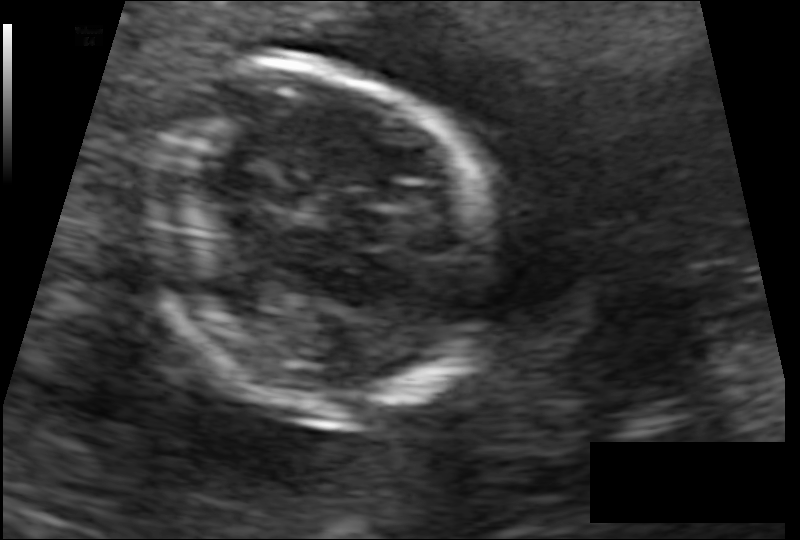
What is the fetal head circumference? Image width is 73.2 mm.

104.7 mm